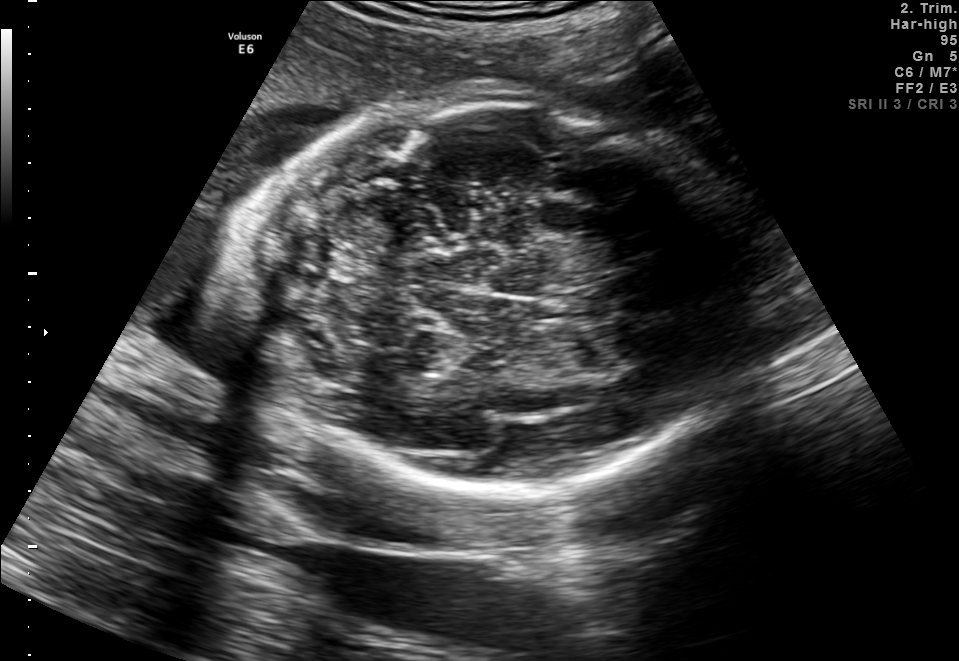
Fetal brain, trans-thalamic plane. Locate the fetal head and, if visible, the cavum septum pellucidum (CSP) and lateral ventricle (LV). Give bounding boxes as [x1,y1,x2,y2].

Head: [225,93,758,494]